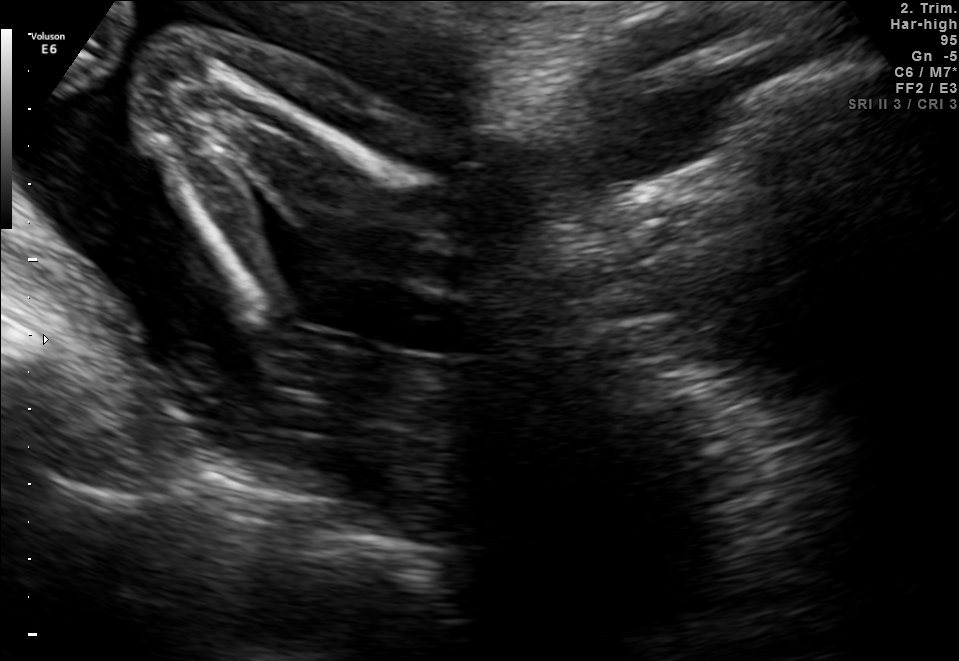
Identify the standard plane in this ultrasound image: fetal abdomen, fetal brain, fetal femur, fetal thorax, maternal cervix, or other. If it's fetal brain and one of the three standard brain planes (trans-thalamic, trans-cerebellum, trans-ventricular), name which.

Fetal femur